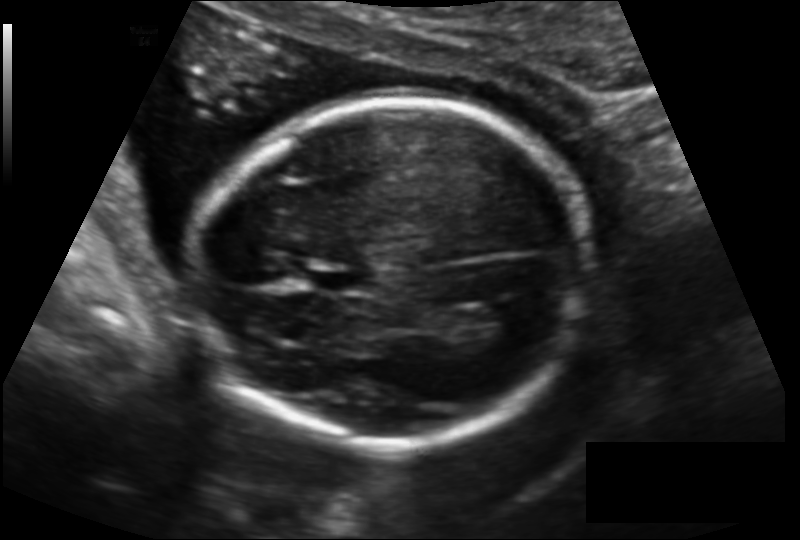
Fetal head ultrasound. Image width: 111.8 mm. Where is the fetal head?

Head bounding box: [201,99,591,444]